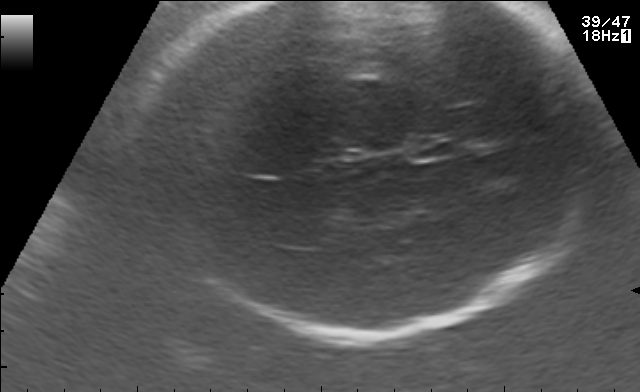
Fetal brain, trans-thalamic plane. Locate the fetal head and, if visible, the cavum septum pellucidum (CSP) and lateral ventricle (LV). Give bounding boxes as [x1,y1,x2,y2].

Head: [121,2,602,330]
CSP: [405,132,457,162]